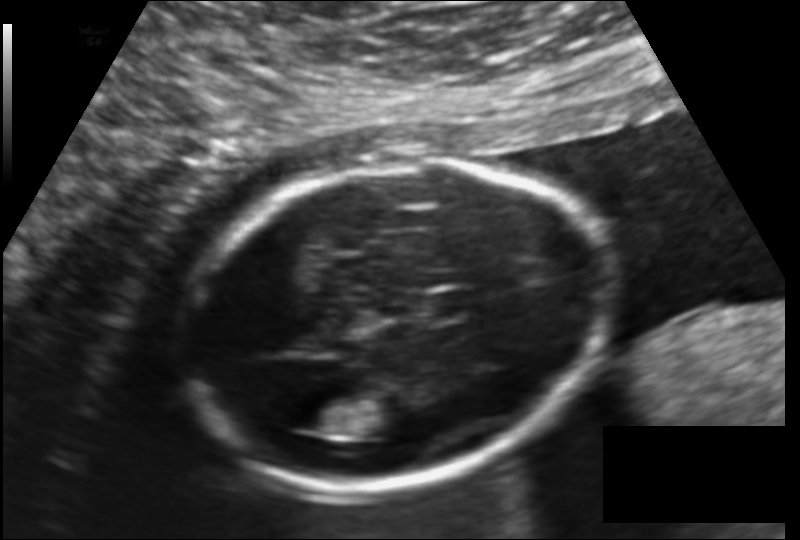
Estimate the fetal head circumference from this 2D ultrasound.

Head circumference: 178.3 mm (image width 112.0 mm).